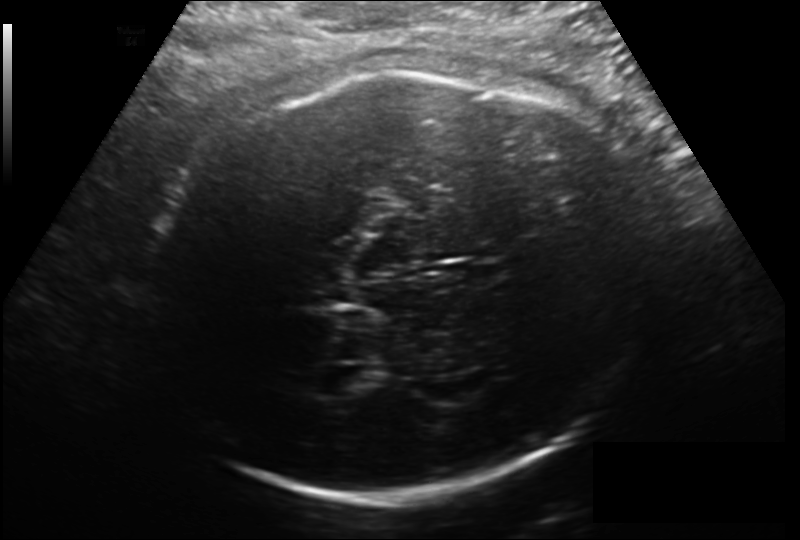
What is the fetal head circumference? Image width is 164.8 mm.

314.1 mm